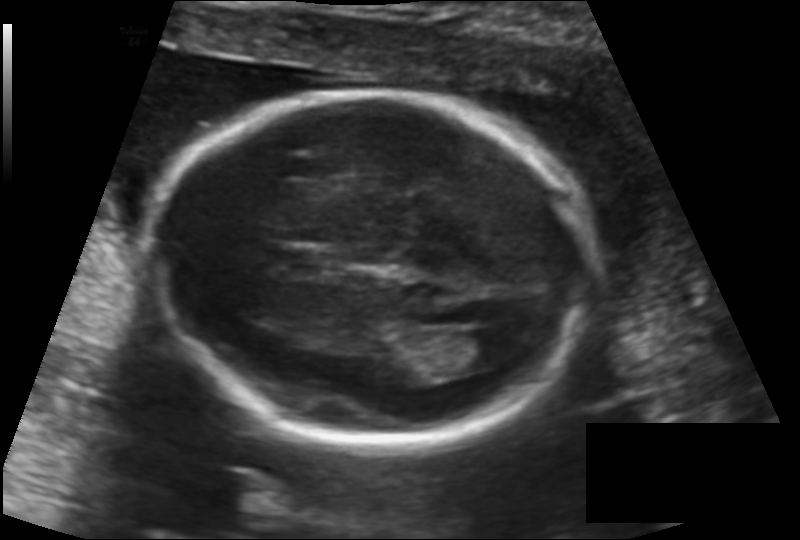
Fetal head ultrasound. Image width: 109.6 mm. Where is the cavum septum pellucidum?

CSP bounding box: [278,248,330,276]